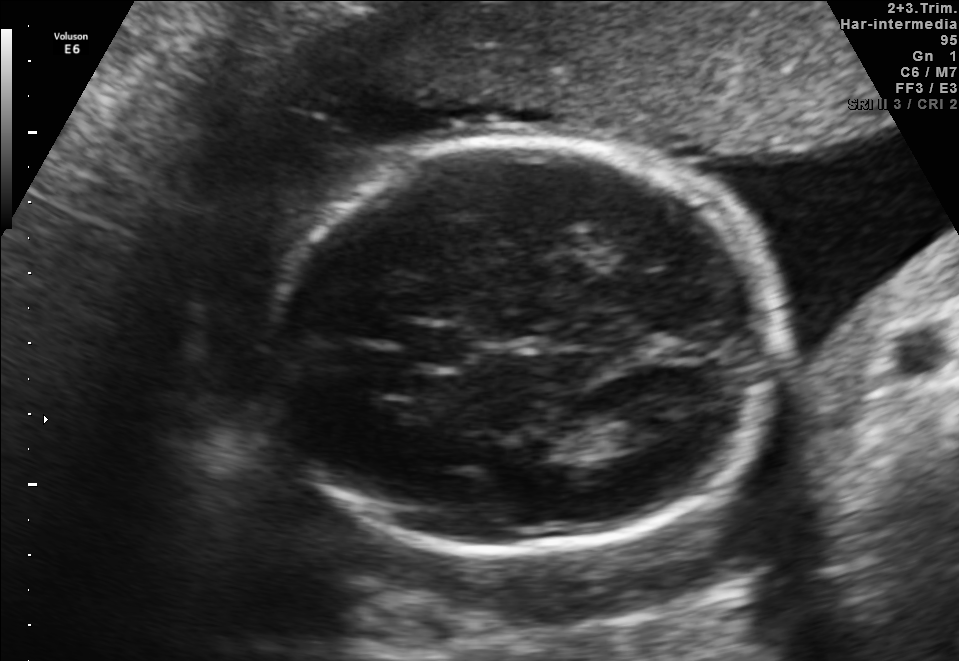
In this fetal brain, trans-thalamic plane, give the bounding box of the cavum septum pellucidum.

[404,324,464,368]